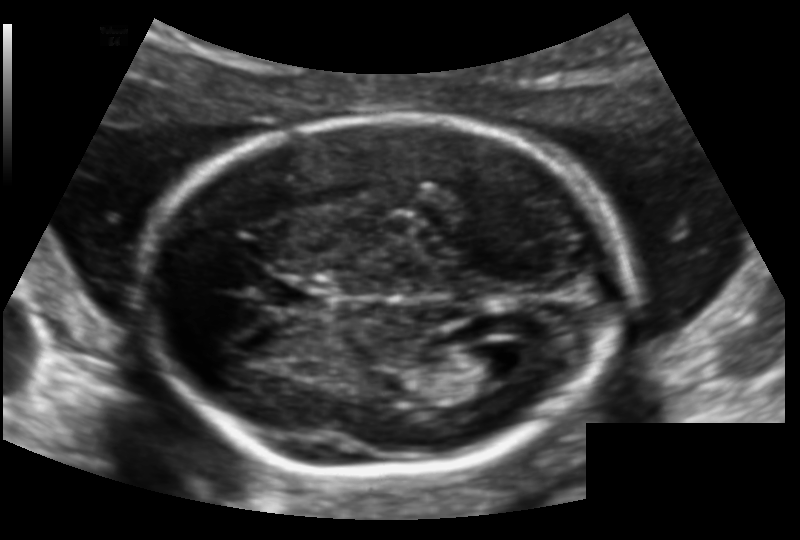
In this fetal head ultrasound, give bounding boxes for the head outline, cavum septum pellucidum (CSP), and lateral ventricle (LV), where visible. Image width: 102.0 mm.

Head: [145,115,623,477]
CSP: [266,276,325,313]
Lateral ventricle: [452,337,520,390]